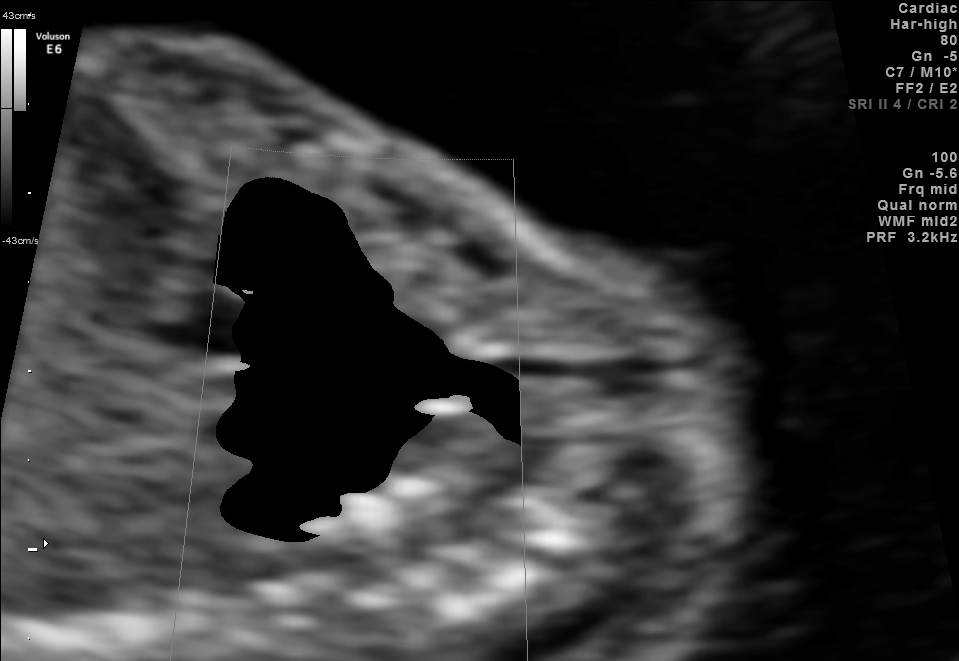
This is a 2D ultrasound frame. Does it show fetal abdomen, fetal brain, fetal femur, fetal thorax, maternal cervix, or other? If it's fetal brain and one of the three standard brain planes (trans-thalamic, trans-cerebellum, trans-ventricular), name which.

Other